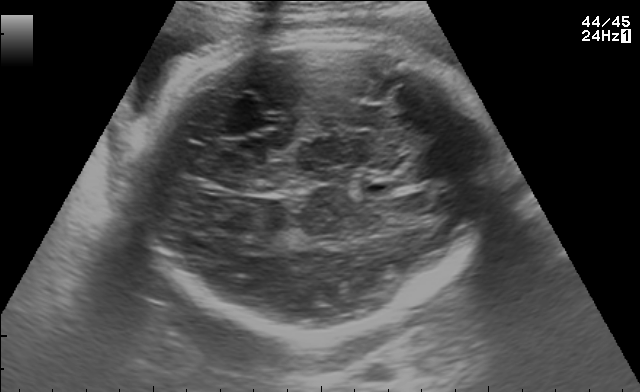
In this fetal brain, trans-thalamic plane, give bounding boxes for the head outline, cavum septum pellucidum (CSP), and lateral ventricle (LV), where visible.

Head: [125,37,489,333]